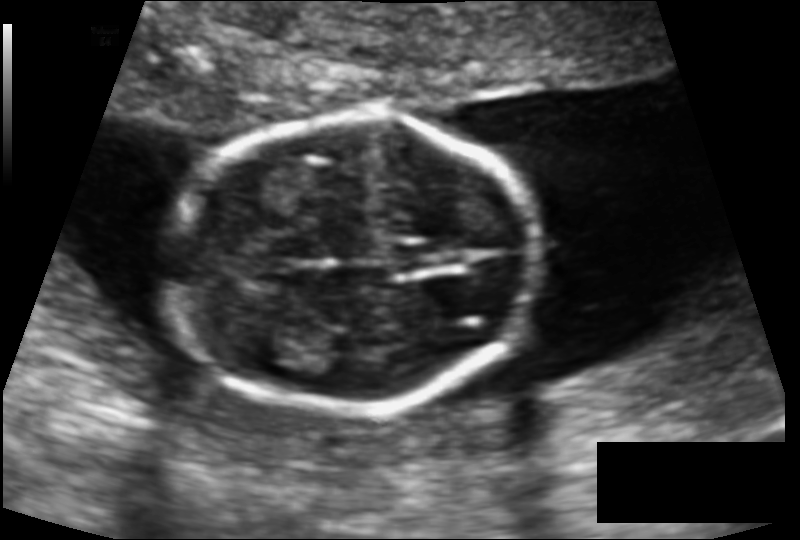
Fetal head ultrasound. Image width: 89.5 mm. Locate the fetal head.

Head: [166,118,537,410]